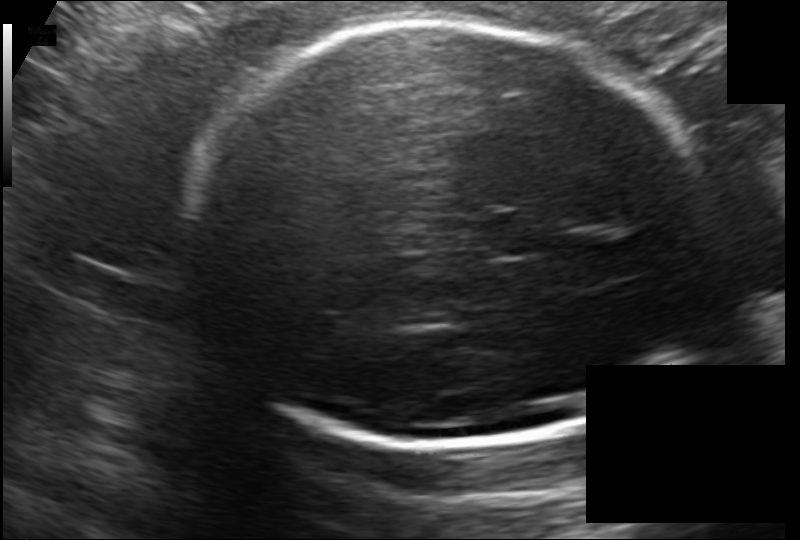
Estimate the fetal head circumference from this 2D ultrasound.

Head circumference: 265.5 mm (image width 137.9 mm).